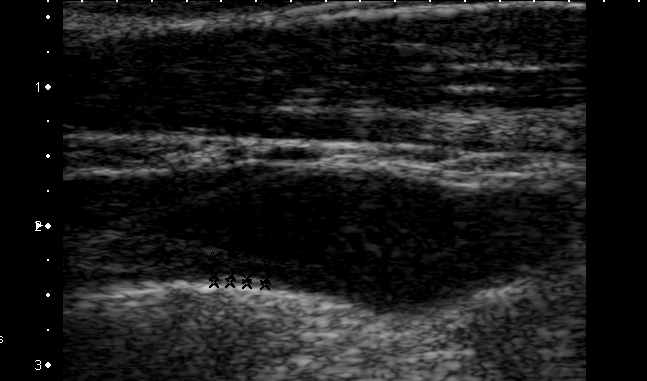
Identify the standard plane in this ultrasound image: fetal abdomen, fetal brain, fetal femur, fetal thorax, maternal cervix, or other. If it's fetal brain and one of the three standard brain planes (trans-thalamic, trans-cerebellum, trans-ventricular), name which.

Other